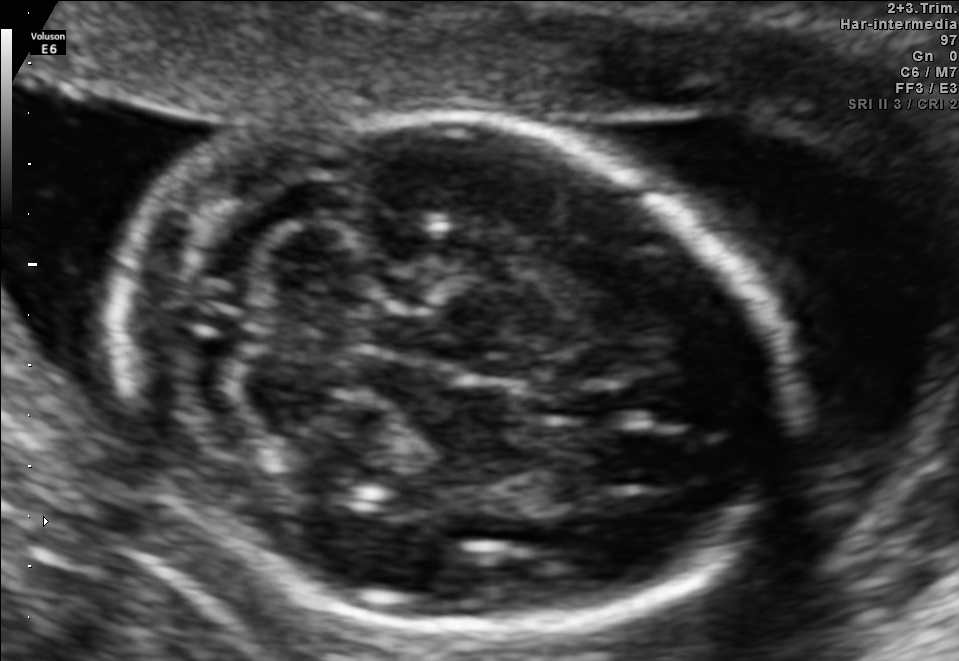
Fetal brain, trans-cerebellum plane. Give [x1,y1,x2,y2] bounding boxes for each visible structure among: fetal head, CSP, LV.

Head: [107,109,796,632]